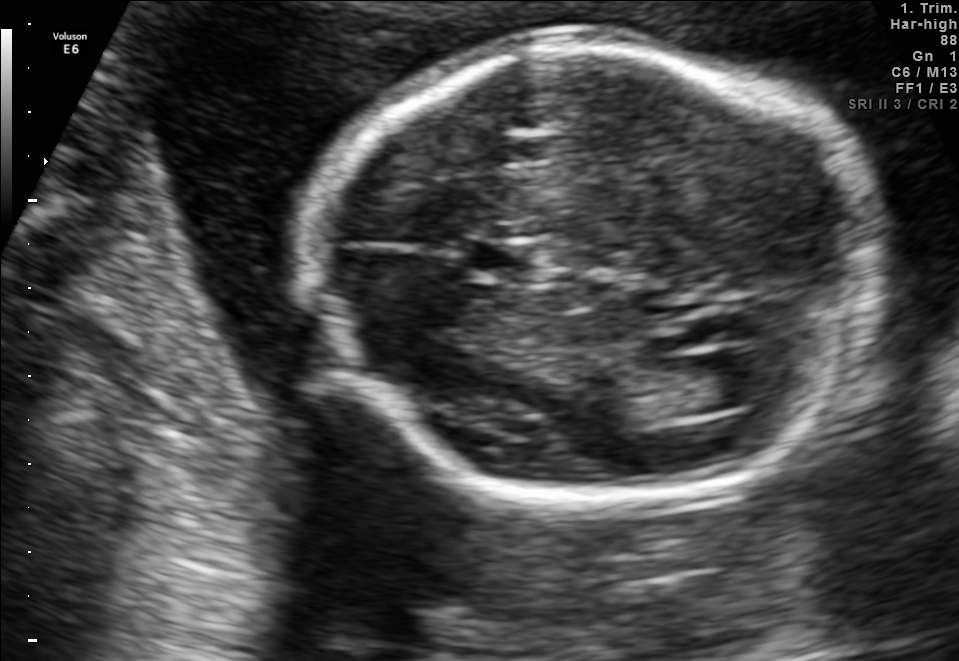
Fetal brain, trans-ventricular plane. Where is the fetal head?

Head bounding box: [298,35,897,514]